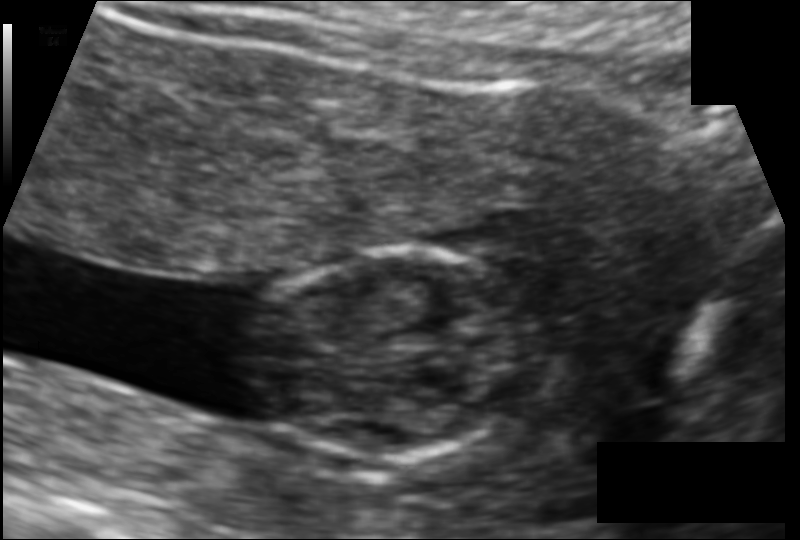
Fetal head ultrasound. Image width: 84.2 mm. Give [x1,y1,x2,y2] bounding boxes for each visible structure among: fetal head, CSP, LV.

Head: [252,250,523,463]